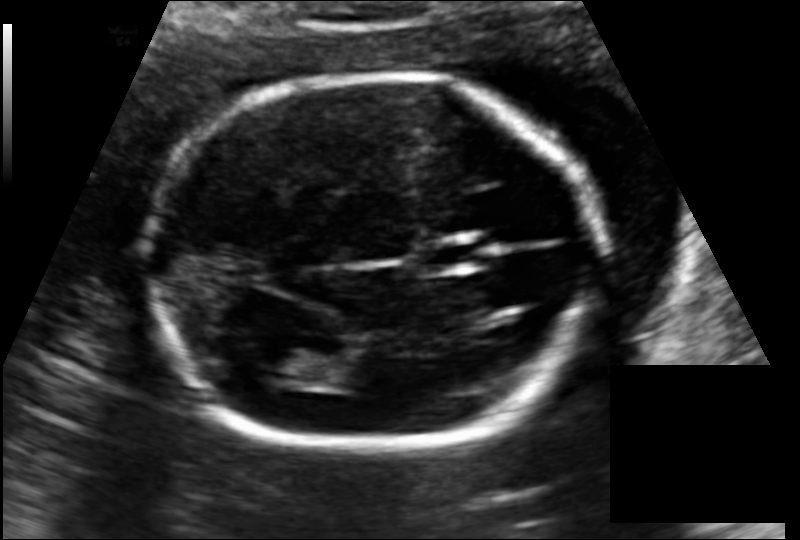
In this fetal head ultrasound, give the bounding box of the cavum septum pellucidum. Image width: 101.6 mm.

[417,238,482,272]